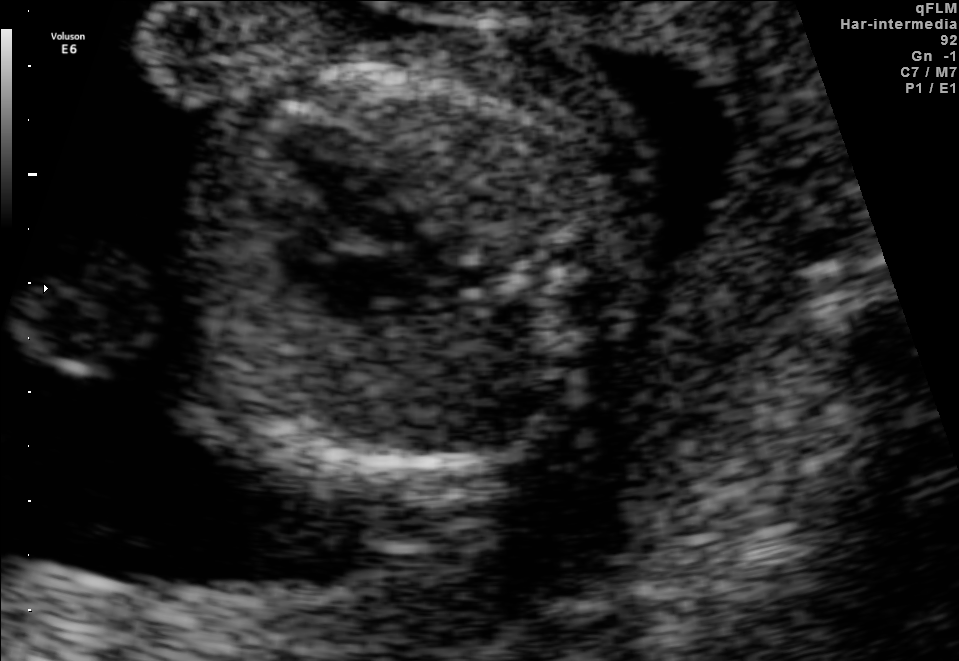
This is a 2D ultrasound frame. Does it show fetal abdomen, fetal brain, fetal femur, fetal thorax, maternal cervix, or other? If it's fetal brain and one of the three standard brain planes (trans-thalamic, trans-cerebellum, trans-ventricular), name which.

Fetal thorax